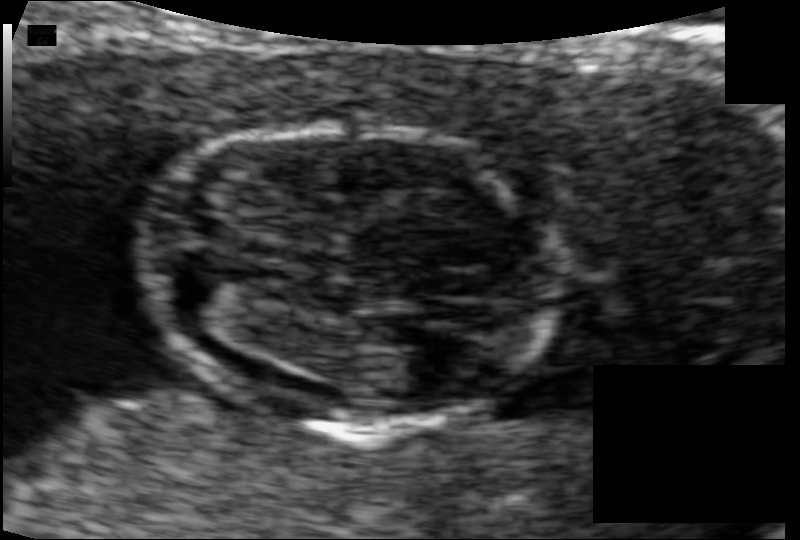
From this fetal ultrasound, estimate the head circumference (image width 52.6 mm).

Head circumference: 77.7 mm.